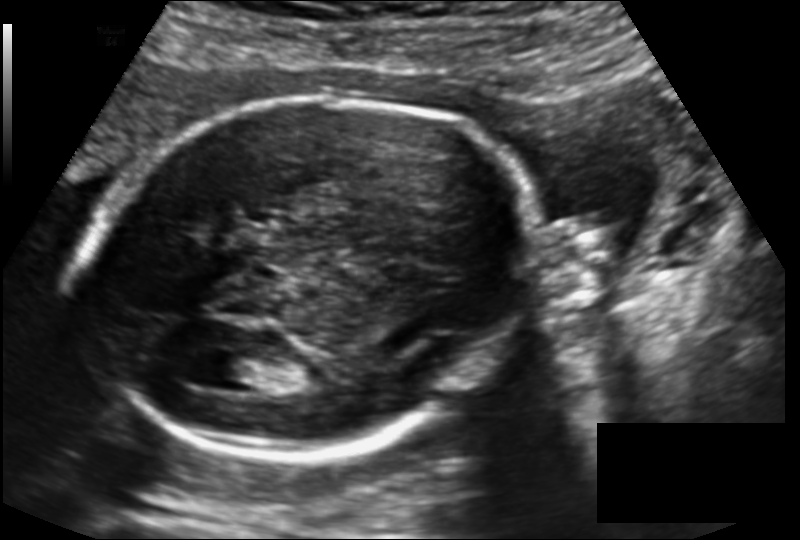
Estimate the fetal head circumference from this 2D ultrasound.

Head circumference: 192.6 mm (image width 114.3 mm).